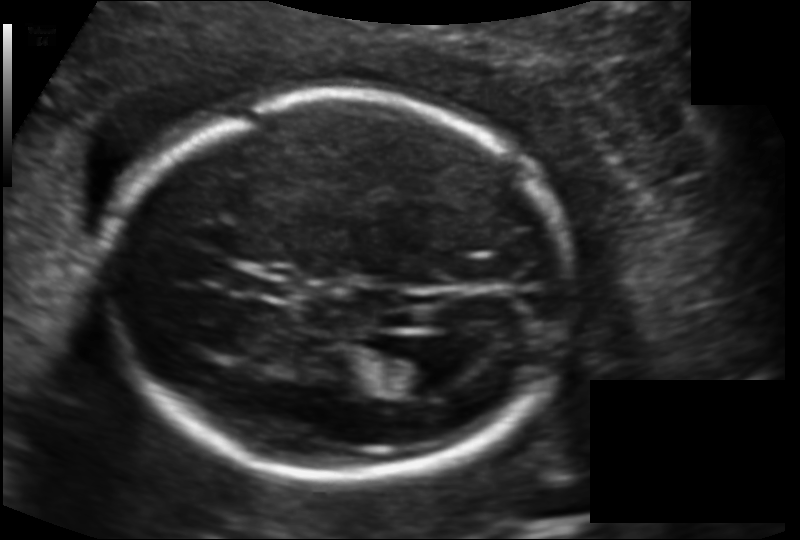
In this fetal head ultrasound, give the bounding box of the lateral ventricle. Image width: 107.3 mm.

[382,356,443,395]